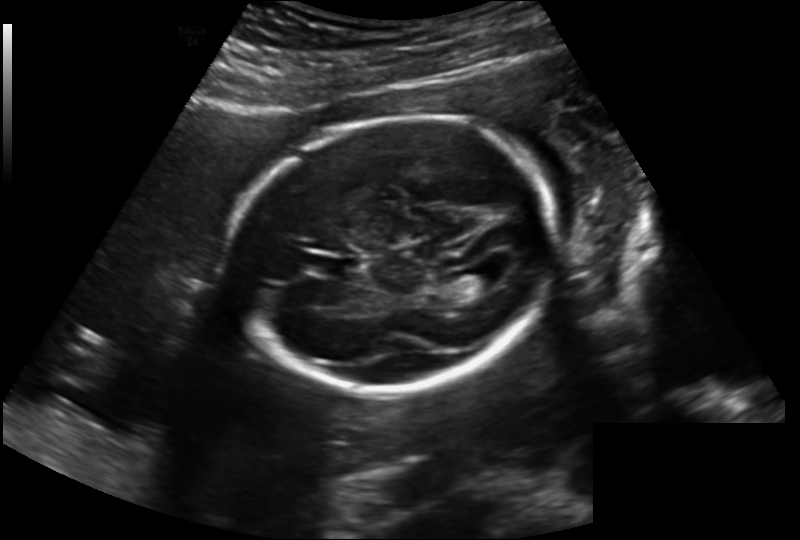
In this fetal head ultrasound, give the bounding box of the cavum septum pellucidum. Image width: 161.6 mm.

[315,255,360,279]